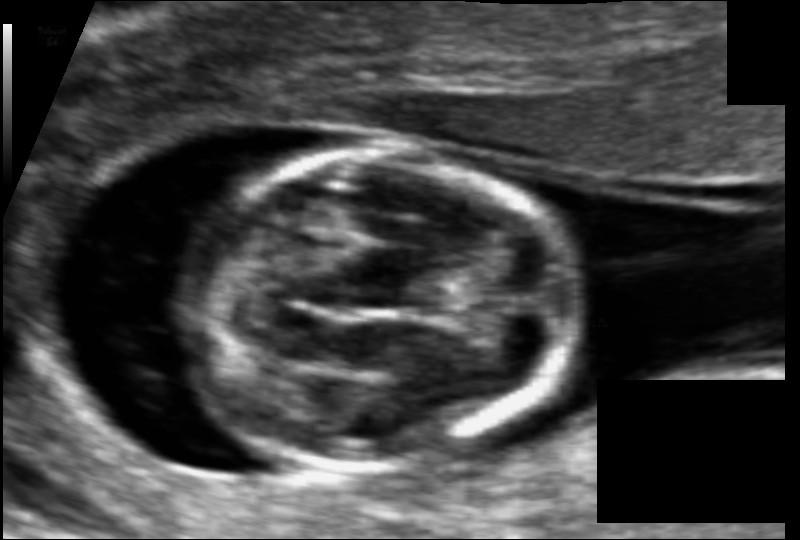
Measure the fetal head circumference shown in this ultrasound image. Image width: 53.6 mm.

Head circumference: 79.0 mm.